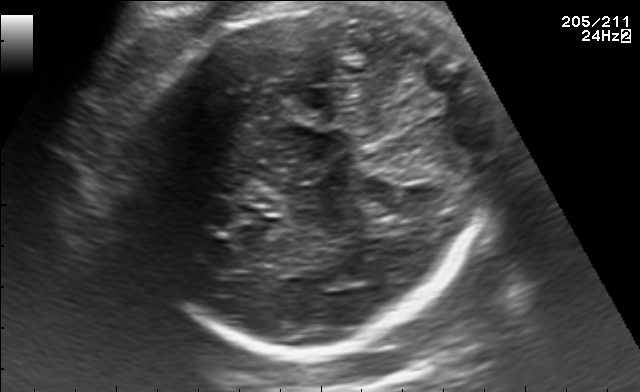
Fetal brain, trans-thalamic plane. Locate the fetal head and, if visible, the cavum septum pellucidum (CSP) and lateral ventricle (LV). Give bounding boxes as [x1,y1,x2,y2].

Head: [126,7,491,351]